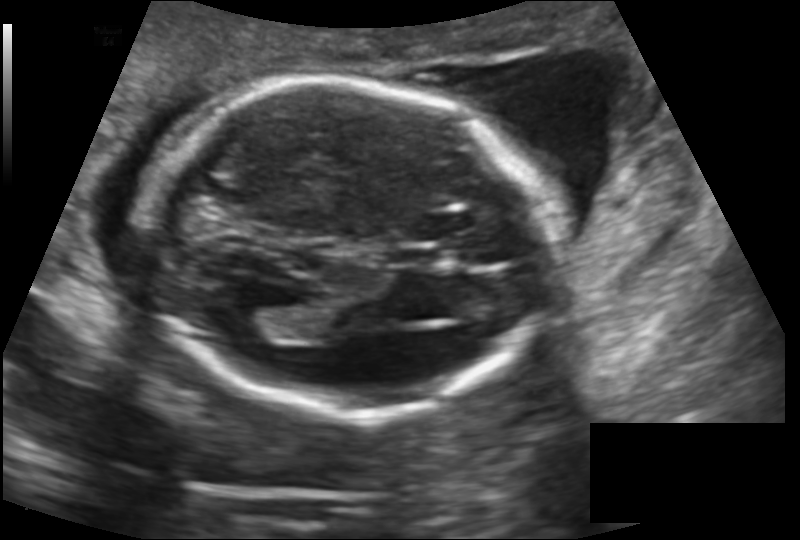
Measure the fetal head circumference shown in this ultrasound image. Image width: 116.4 mm.

Head circumference: 175.0 mm.